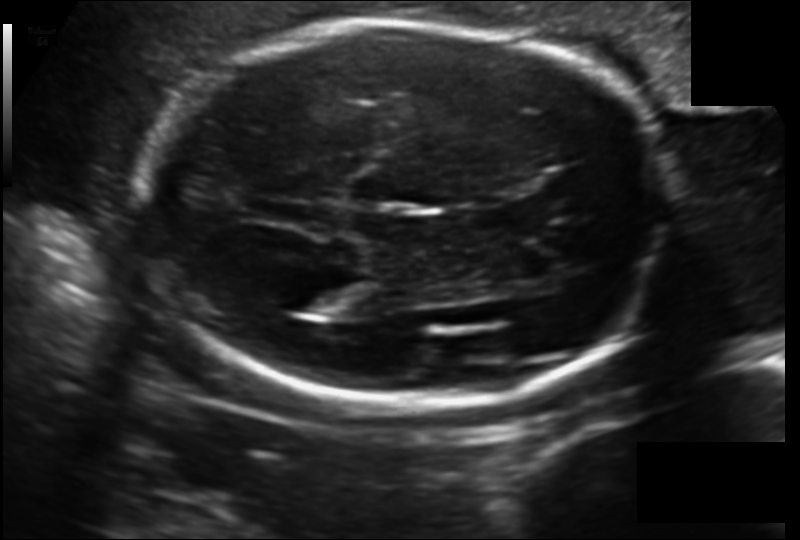
Fetal head ultrasound. Image width: 121.4 mm. Where is the lateral ventricle?

Lateral ventricle bounding box: [280,272,358,316]